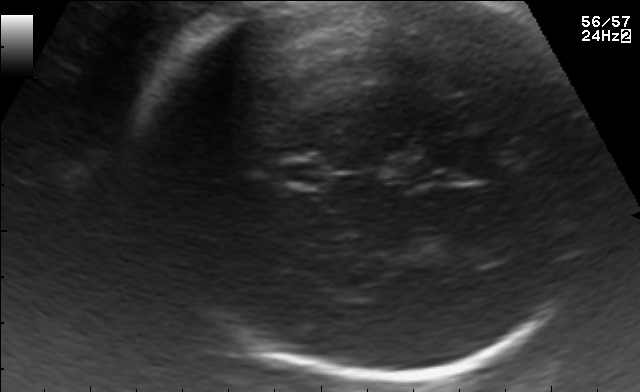
Fetal brain, trans-thalamic plane. Locate the cavum septum pellucidum.

CSP: [283,164,321,182]